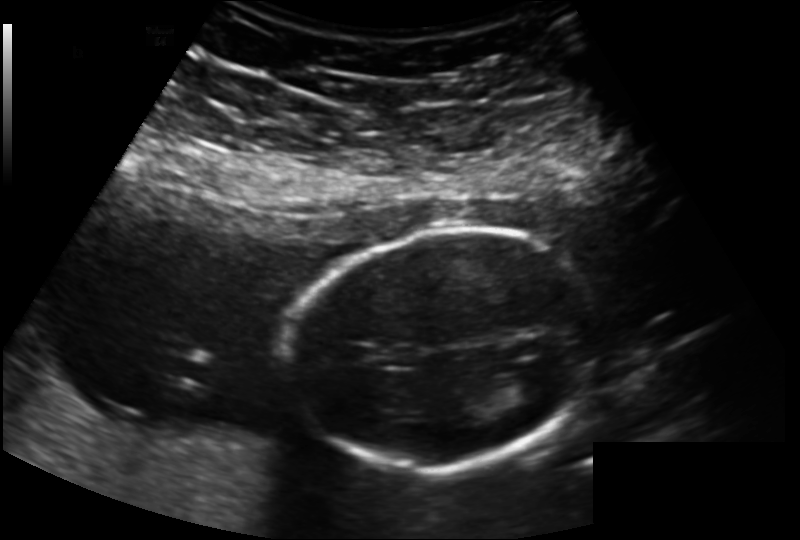
In this fetal head ultrasound, give the bounding box of the lateral ventricle. Image width: 130.7 mm.

[508,362,559,406]